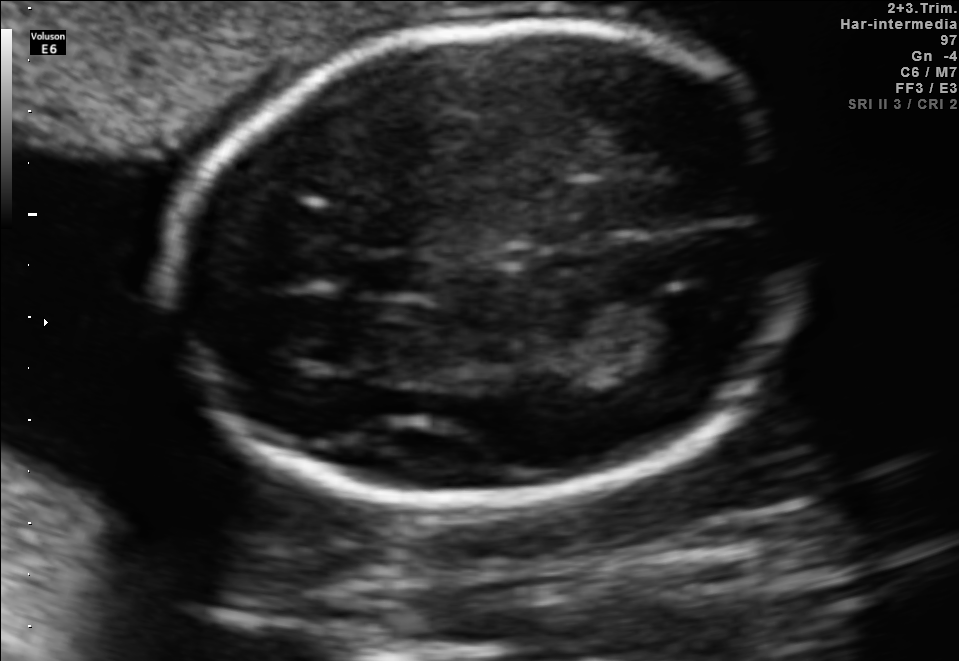
Fetal brain, trans-thalamic plane. Locate the cavum septum pellucidum.

CSP: [351,259,429,292]